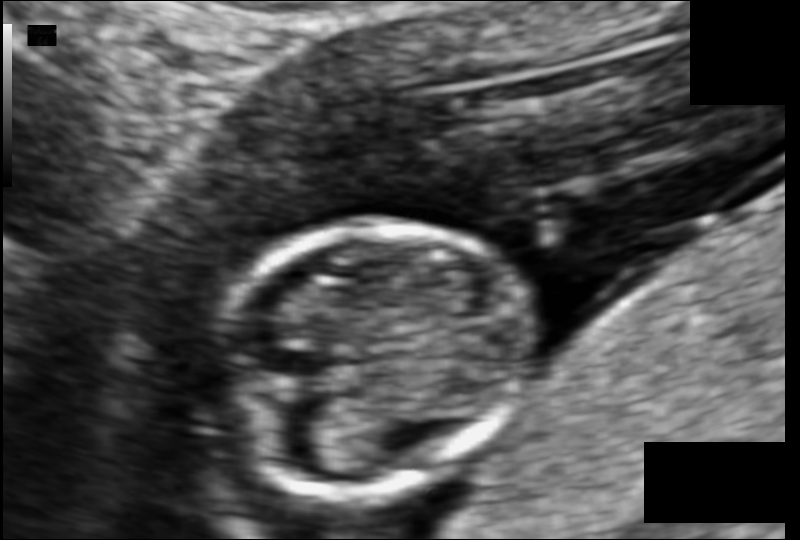
From this fetal ultrasound, estimate the head circumference (image width 62.1 mm).

Head circumference: 73.7 mm.